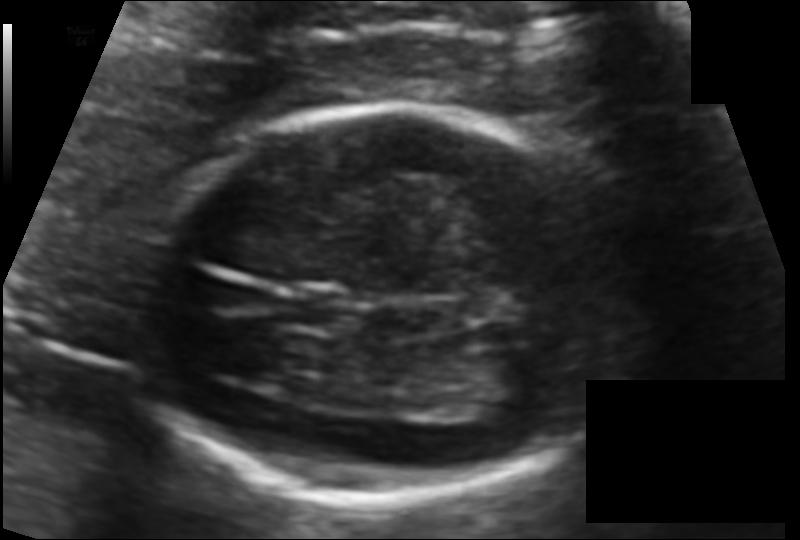
From this fetal ultrasound, estimate the head circumference (image width 80.0 mm).

Head circumference: 145.2 mm.